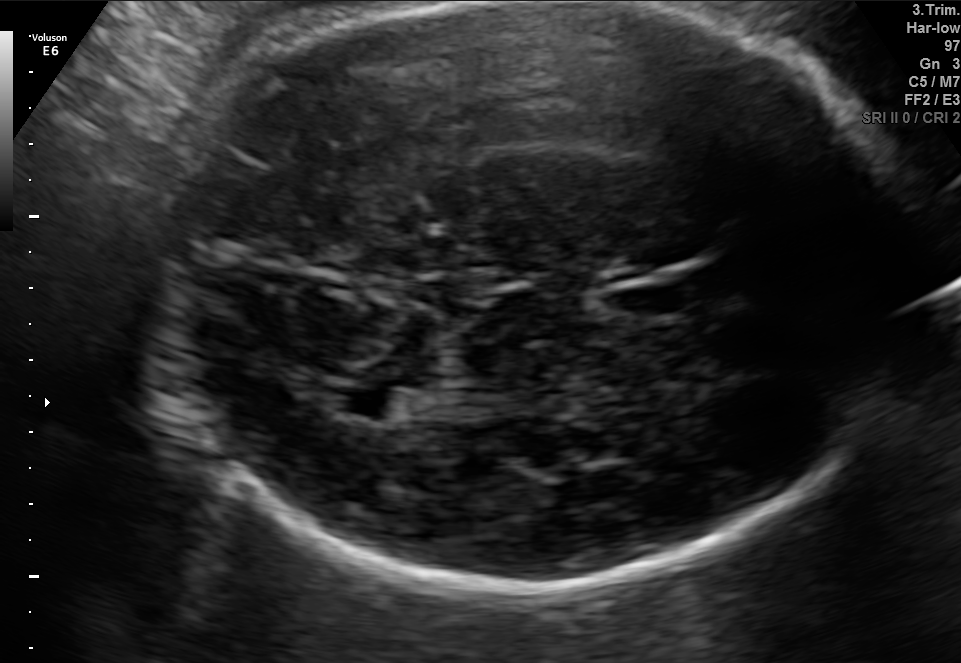
Identify the standard plane in this ultrasound image: fetal abdomen, fetal brain, fetal femur, fetal thorax, maternal cervix, or other. If it's fetal brain and one of the three standard brain planes (trans-thalamic, trans-cerebellum, trans-ventricular), name which.

Fetal brain (trans-thalamic plane)